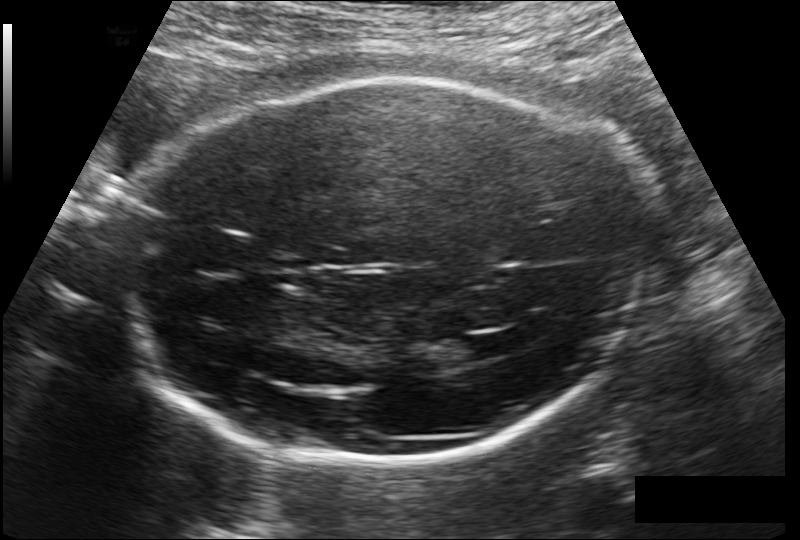
In this fetal head ultrasound, give the bounding box of the fetal head. Image width: 142.1 mm.

[125,80,647,465]